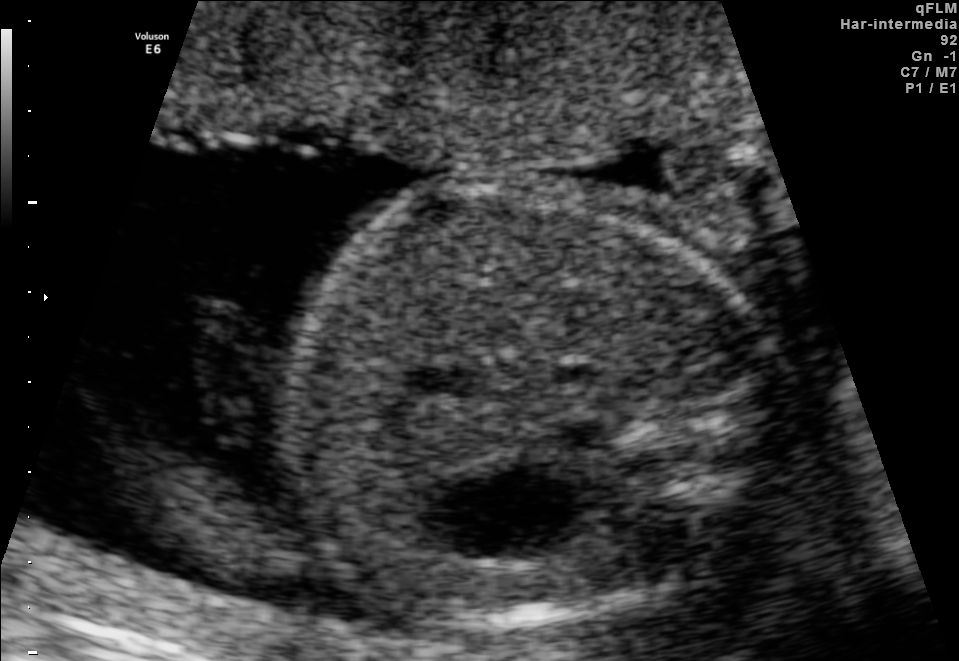
This is a 2D ultrasound frame. Does it show fetal abdomen, fetal brain, fetal femur, fetal thorax, maternal cervix, or other? If it's fetal brain and one of the three standard brain planes (trans-thalamic, trans-cerebellum, trans-ventricular), name which.

Fetal abdomen